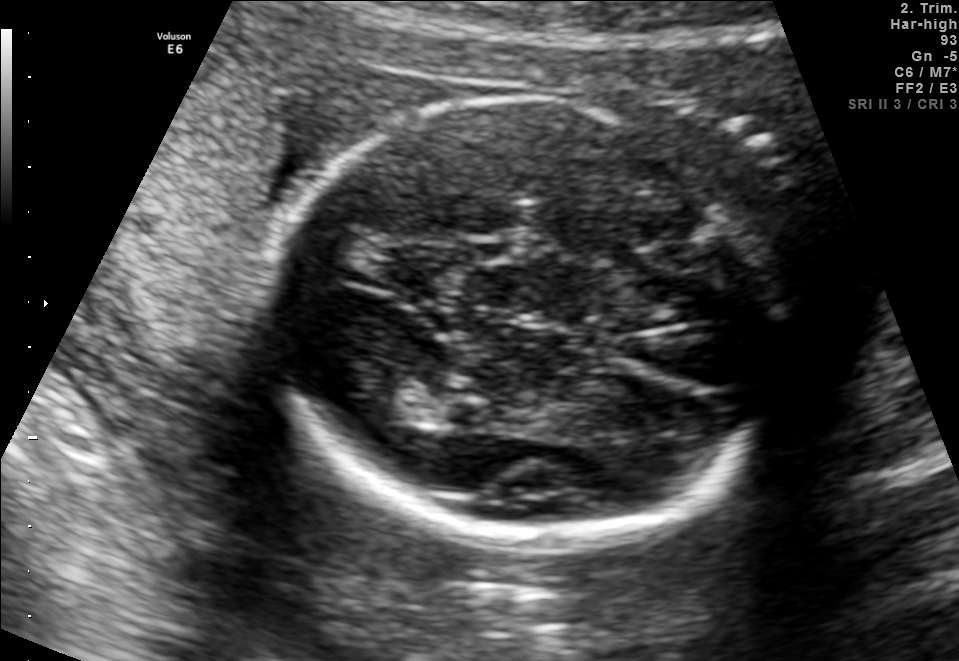
In this fetal brain, trans-thalamic plane, give the bounding box of the fetal head.

[259,97,802,540]